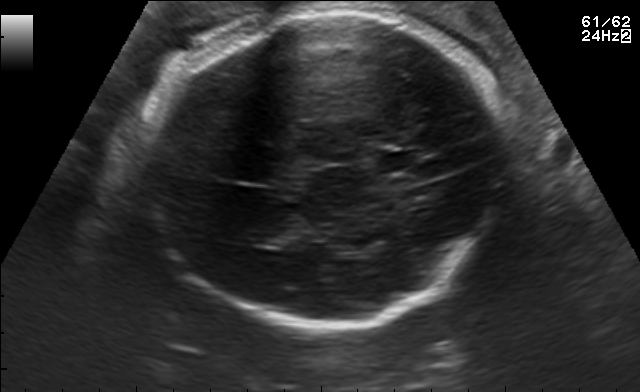
Fetal brain, trans-thalamic plane. Locate the fetal head.

Head: [137,12,505,326]